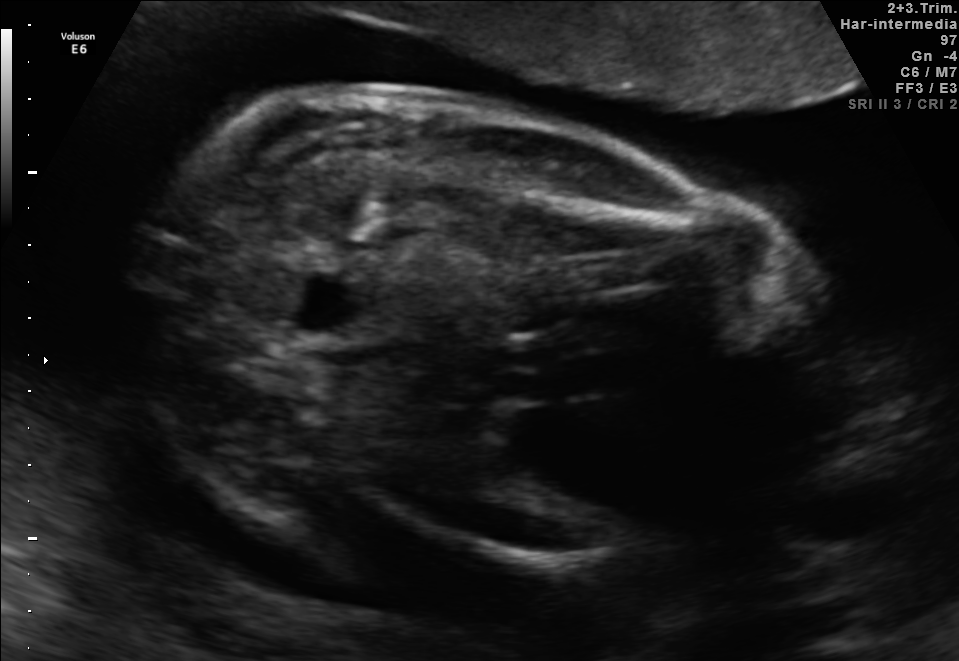
Identify the standard plane in this ultrasound image: fetal abdomen, fetal brain, fetal femur, fetal thorax, maternal cervix, or other. If it's fetal brain and one of the three standard brain planes (trans-thalamic, trans-cerebellum, trans-ventricular), name which.

Fetal femur